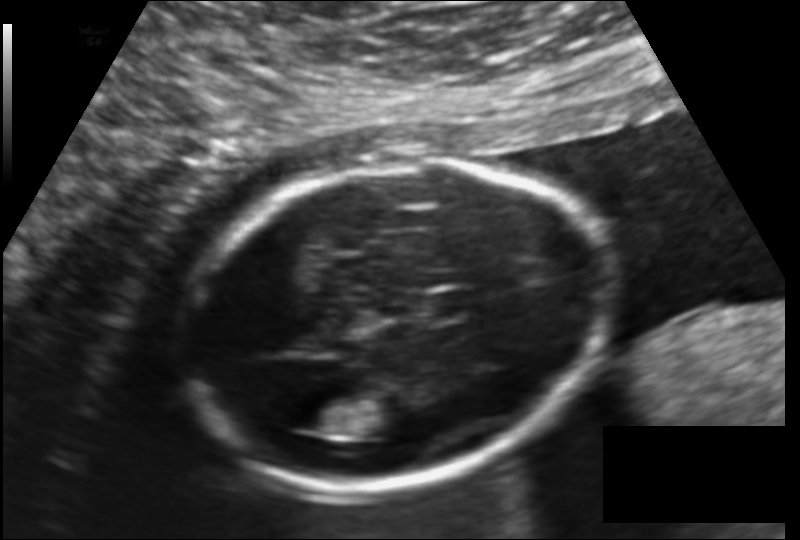
Fetal head ultrasound. Image width: 112.0 mm. Where is the lateral ventricle?

Lateral ventricle bounding box: [283,399,339,435]